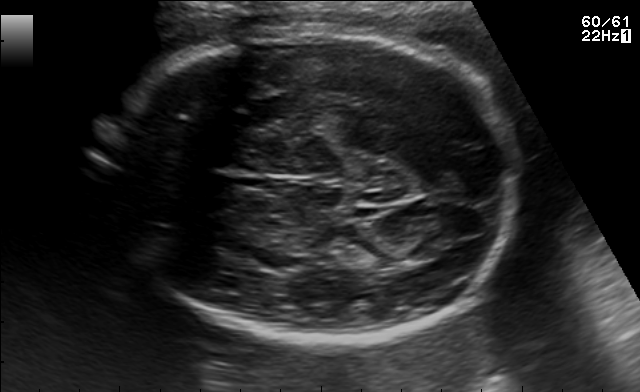
In this fetal brain, trans-thalamic plane, give the bounding box of the fetal head.

[100,25,523,349]